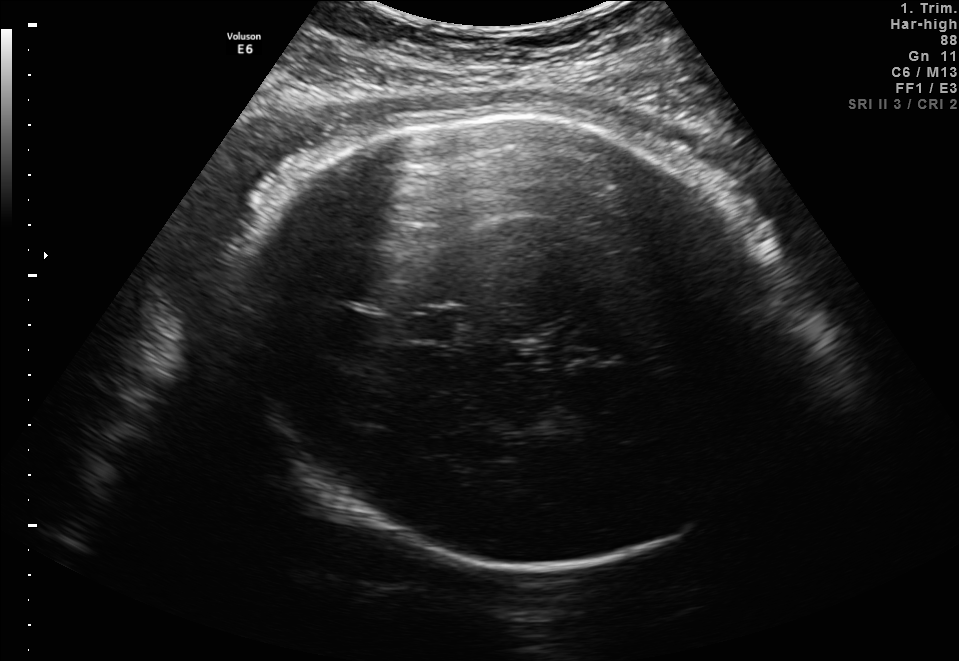
Fetal brain, trans-thalamic plane. Give [x1,y1,x2,y2] bounding boxes for each visible structure among: fetal head, CSP, LV.

Head: [236,118,785,565]
CSP: [402,308,460,339]